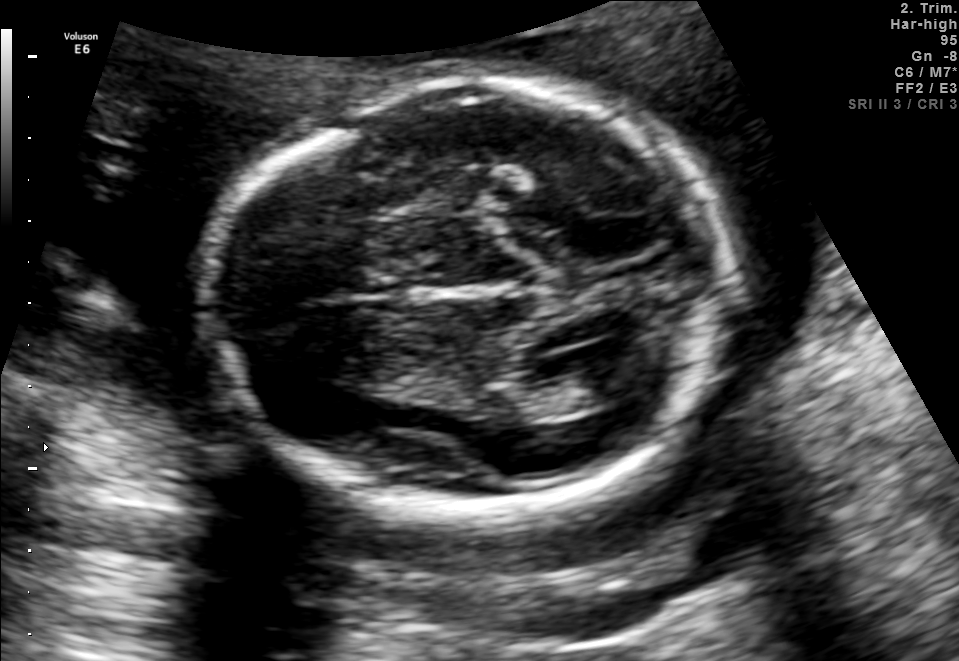
Fetal brain, trans-ventricular plane. Give [x1,y1,x2,y2] bounding boxes for each visible structure among: fetal head, CSP, LV.

Head: [202,76,747,515]
Lateral ventricle: [582,356,651,408]